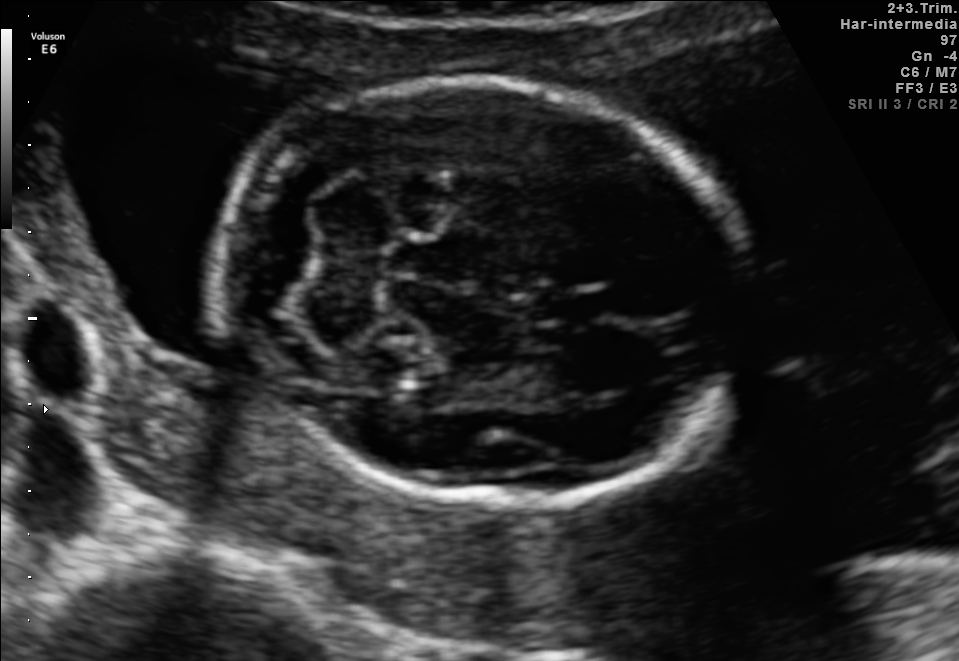
In this fetal brain, trans-cerebellum plane, give bounding boxes for the head outline, cavum septum pellucidum (CSP), and lateral ventricle (LV), where visible.

Head: [213,80,746,501]
CSP: [536,287,603,328]